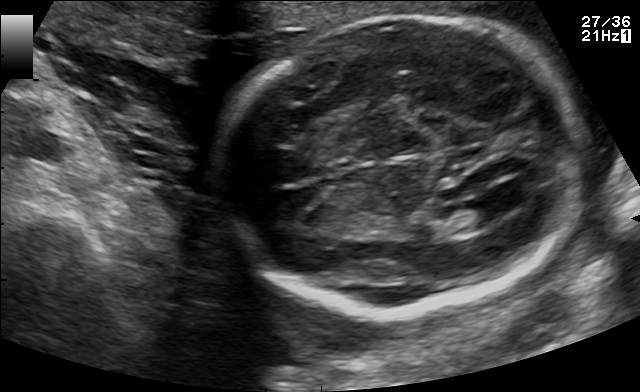
In this fetal brain, trans-ventricular plane, give the bounding box of the cavum septum pellucidum.

[313,161,359,189]